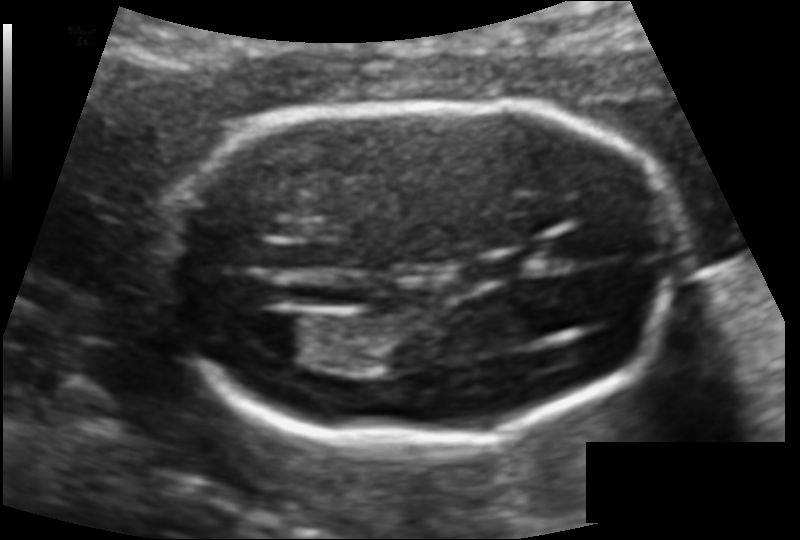
In this fetal head ultrasound, give the bounding box of the cavum septum pellucidum. Image width: 87.1 mm.

[545,221,611,271]